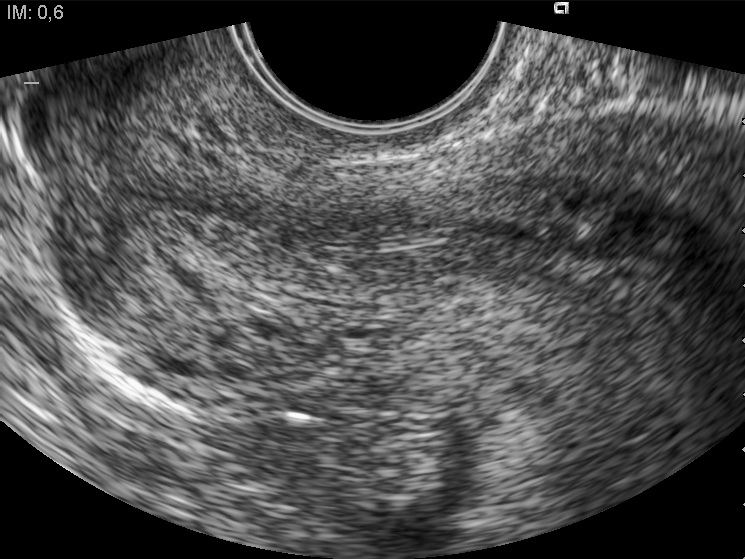
Identify the standard plane in this ultrasound image: fetal abdomen, fetal brain, fetal femur, fetal thorax, maternal cervix, or other. If it's fetal brain and one of the three standard brain planes (trans-thalamic, trans-cerebellum, trans-ventricular), name which.

Maternal cervix